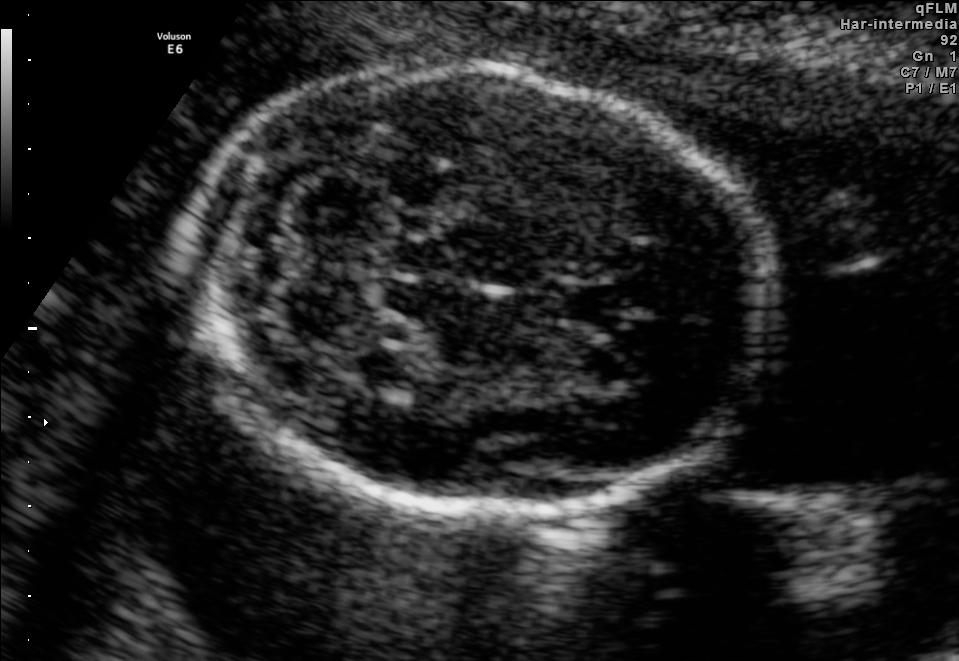
Classify this ultrasound image as one of these — fetal abdomen, fetal brain, fetal femur, fetal thorax, maternal cervix, or other. If it's fetal brain and one of the three standard brain planes (trans-thalamic, trans-cerebellum, trans-ventricular), name which.

Fetal brain (trans-cerebellum plane)